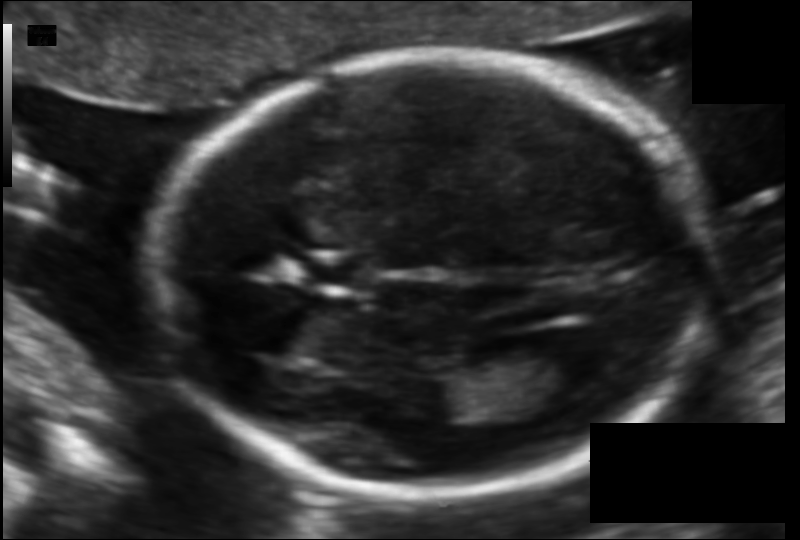
Fetal head ultrasound. Image width: 83.8 mm. Give [x1,y1,x2,y2] bounding boxes for each visible structure among: fetal head, CSP, LV.

Head: [158,53,706,500]
CSP: [306,254,374,289]
Lateral ventricle: [517,324,614,407]